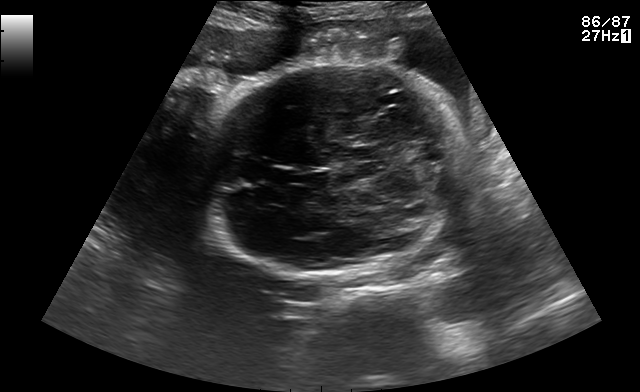
Fetal brain, trans-thalamic plane. Give [x1,y1,x2,y2] bounding boxes for each visible structure among: fetal head, CSP, LV.

Head: [198,65,470,278]